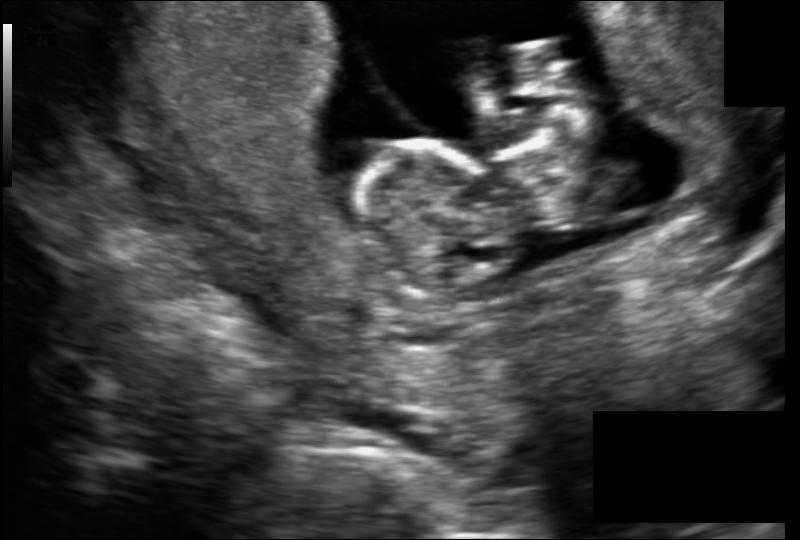
Fetal head ultrasound. Image width: 97.2 mm. Give [x1,y1,x2,y2] bounding boxes for each visible structure among: fetal head, CSP, LV.

Head: [355,139,510,297]